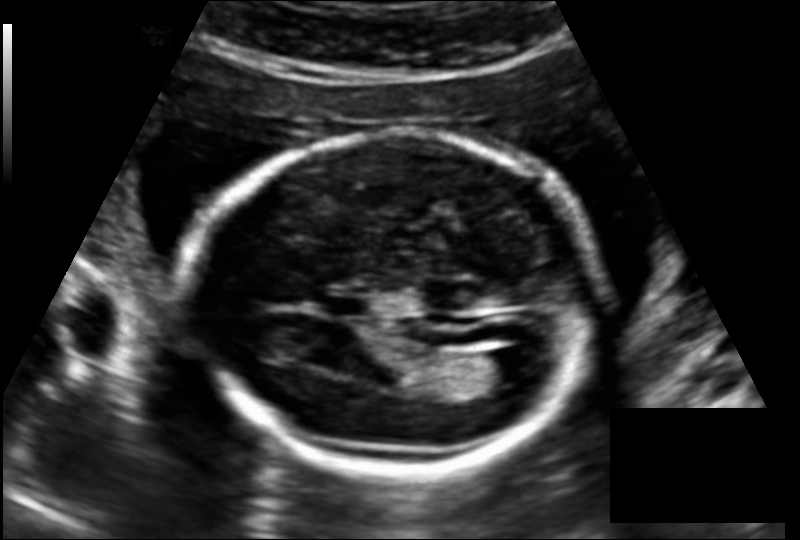
Estimate the fetal head circumference from this 2D ultrasound. Image width: 115.9 mm.

Head circumference: 181.1 mm.